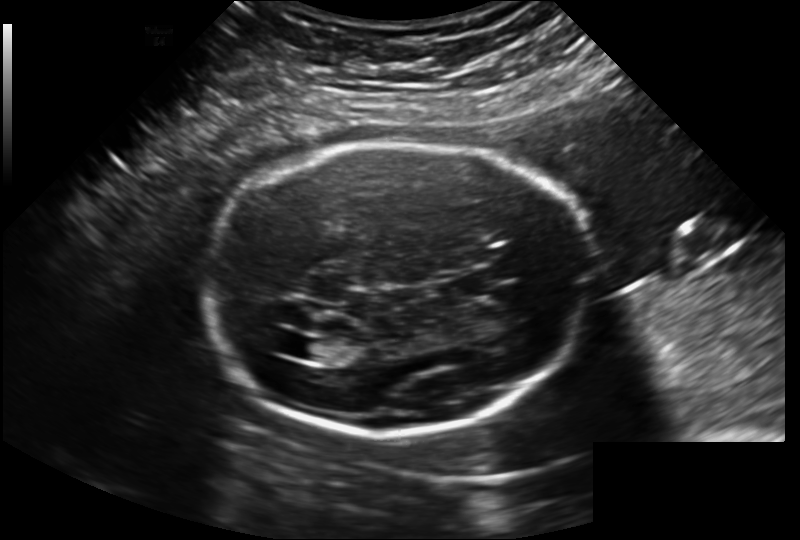
In this fetal head ultrasound, give the bounding box of the lateral ventricle. Image width: 161.6 mm.

[285,333,327,363]